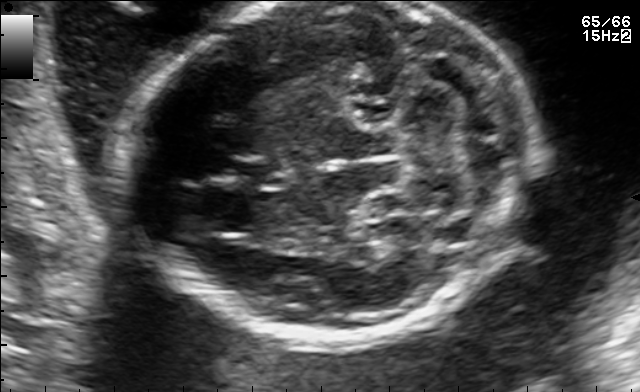
Fetal brain, trans-cerebellum plane. Locate the fetal head and, if visible, the cavum septum pellucidum (CSP) and lateral ventricle (LV). Give bounding boxes as [x1,y1,x2,y2].

Head: [129,2,542,343]